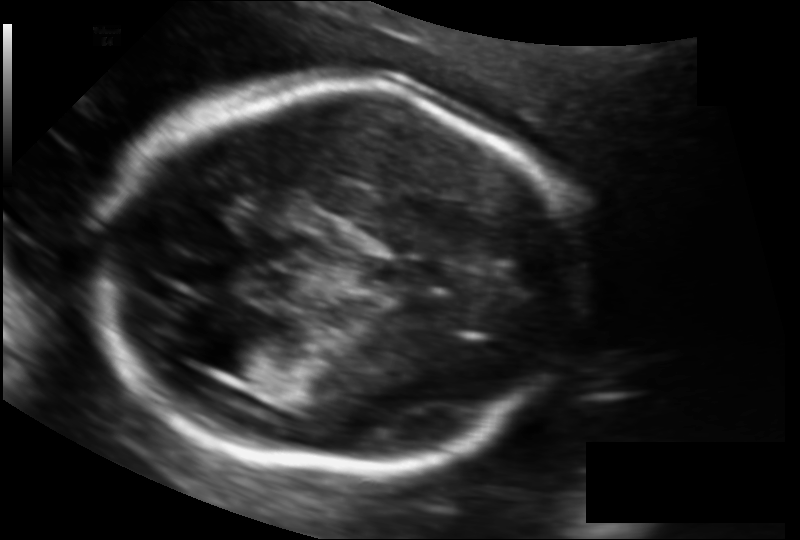
Measure the fetal head circumference shown in this ultrasound image. Image width: 96.6 mm.

Head circumference: 169.3 mm.